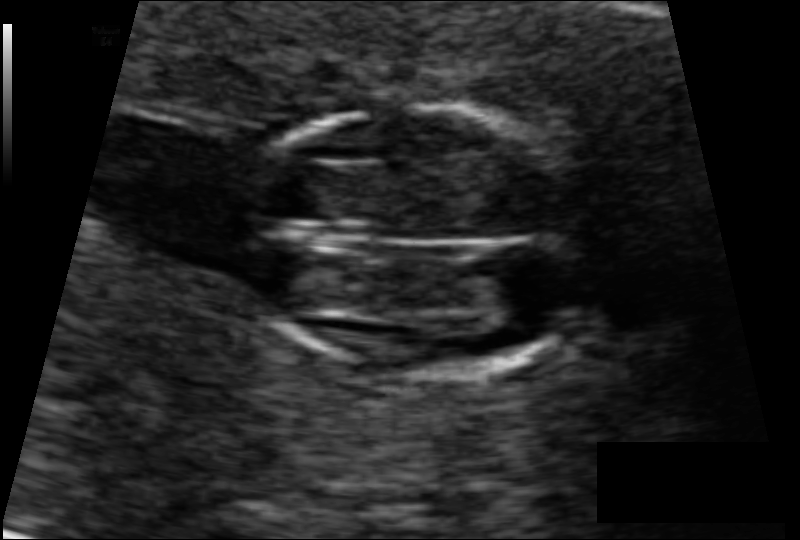
What is the fetal head circumference? Image width is 60.3 mm.

77.6 mm